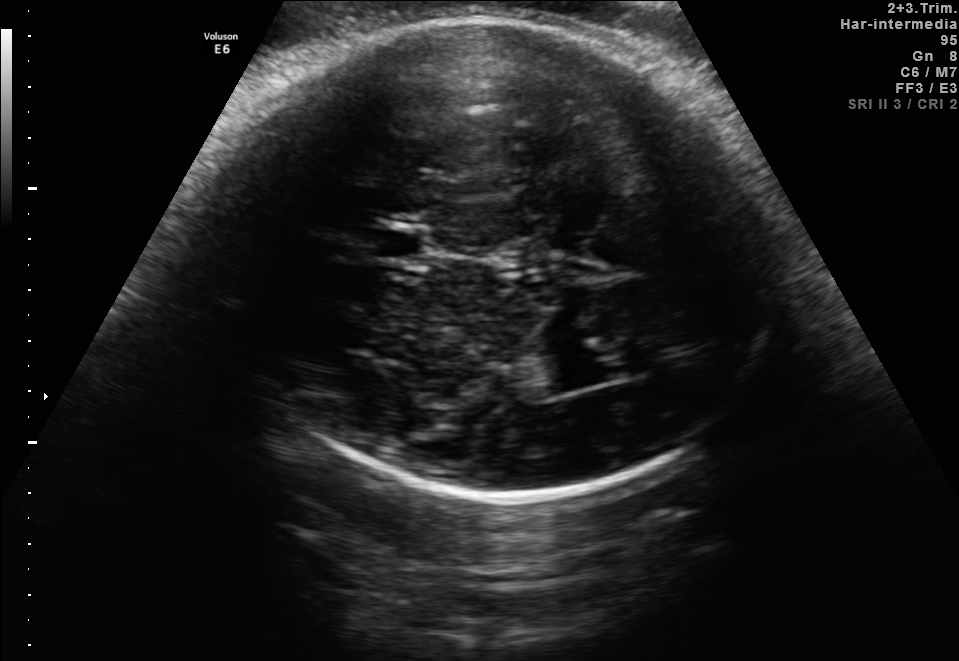
Fetal brain, trans-thalamic plane. Where is the lateral ventricle?

Lateral ventricle bounding box: [533,347,603,399]